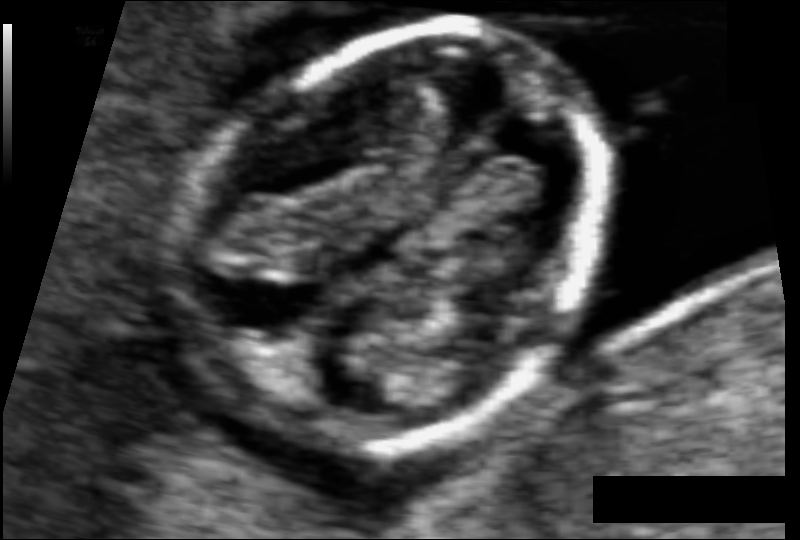
In this fetal head ultrasound, give bounding boxes for the head outline, cavum septum pellucidum (CSP), and lateral ventricle (LV), where visible. Image width: 47.6 mm.

Head: [189,29,610,448]